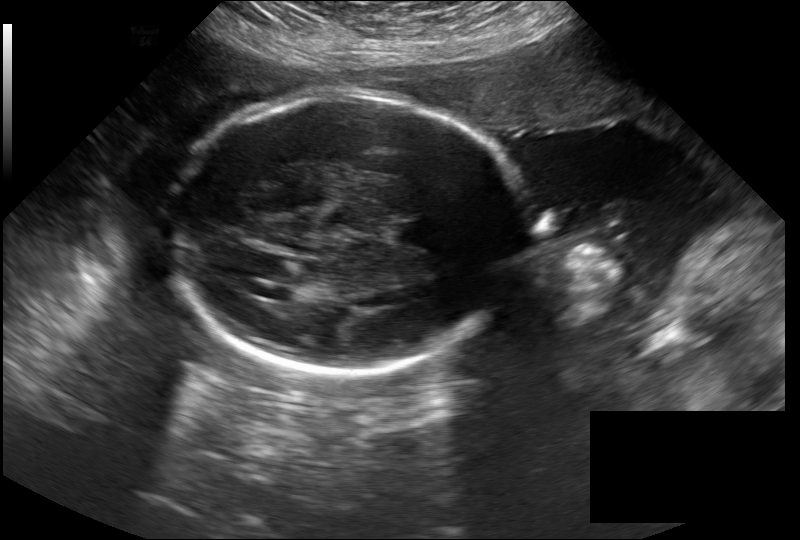
Estimate the fetal head circumference from this 2D ultrasound. Image width: 223.0 mm.

Head circumference: 288.0 mm.